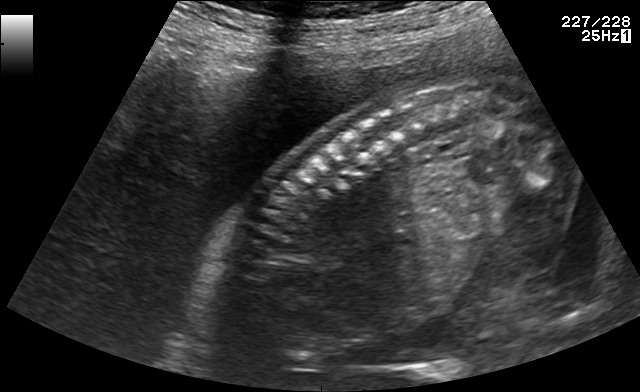
Classify this ultrasound image as one of these — fetal abdomen, fetal brain, fetal femur, fetal thorax, maternal cervix, or other. If it's fetal brain and one of the three standard brain planes (trans-thalamic, trans-cerebellum, trans-ventricular), name which.

Other